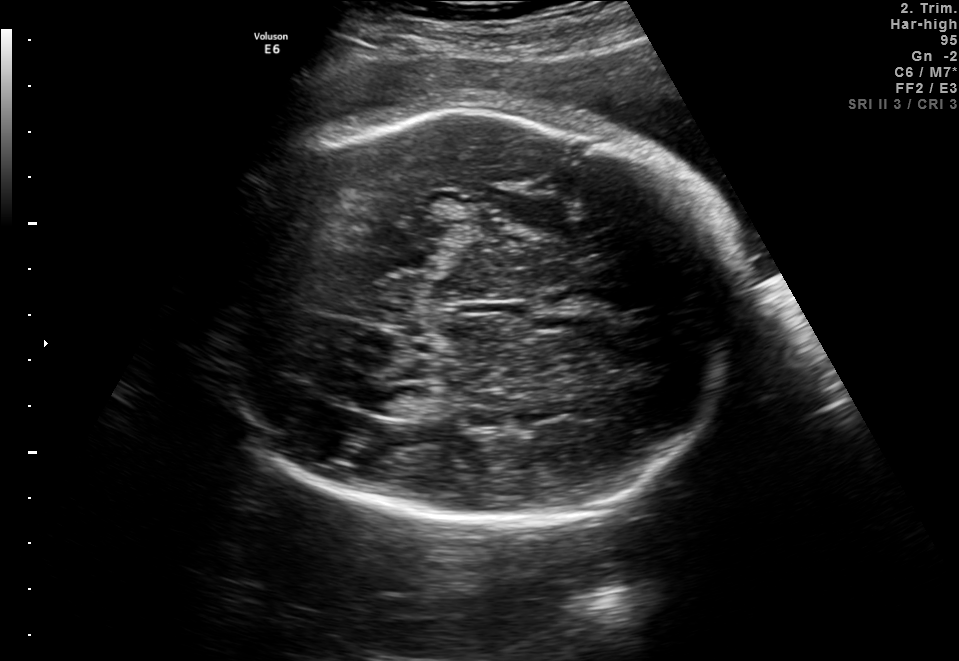
In this fetal brain, trans-thalamic plane, give bounding boxes for the head outline, cavum septum pellucidum (CSP), and lateral ventricle (LV), where visible.

Head: [201,111,744,532]
Lateral ventricle: [348,379,414,420]